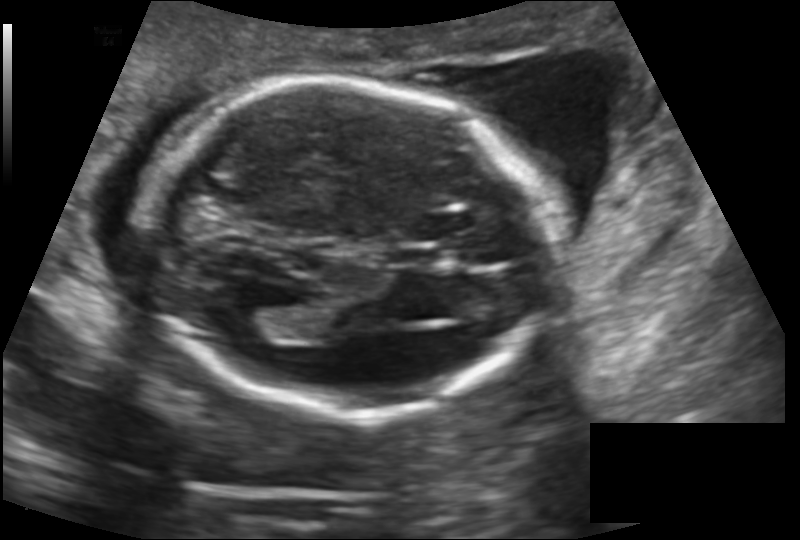
Fetal head ultrasound. Image width: 116.4 mm. Locate the lateral ventricle.

Lateral ventricle: [225,307,278,339]